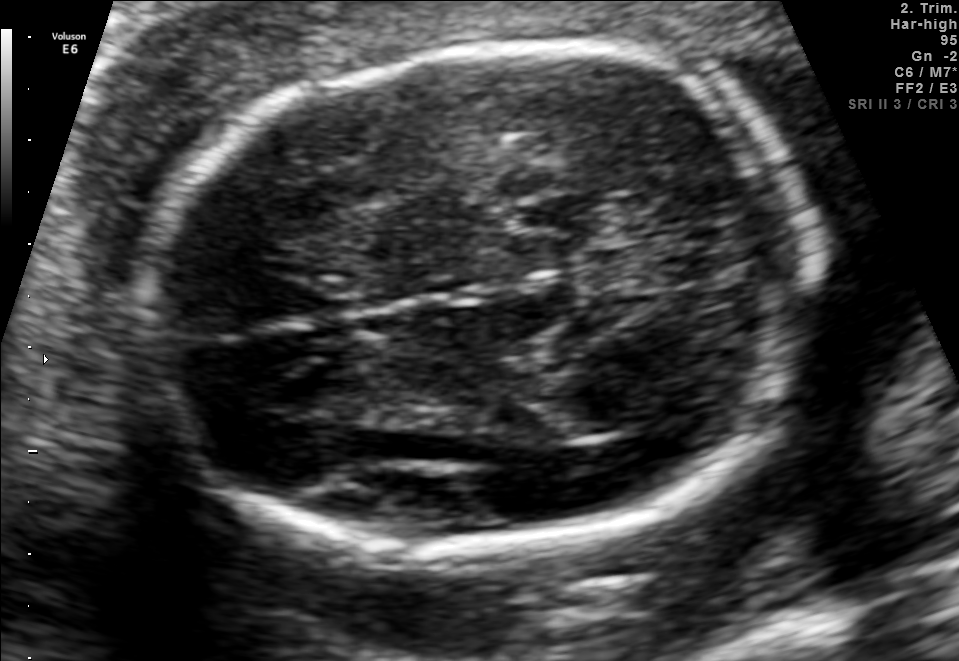
In this fetal brain, trans-thalamic plane, give the bounding box of the lateral ventricle.

[527,381,640,448]